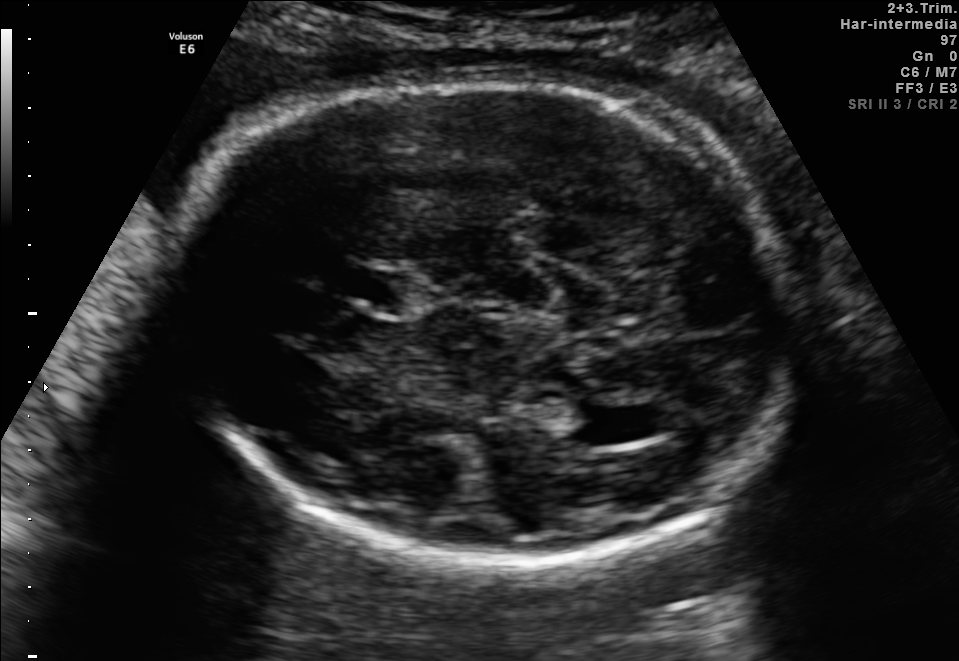
In this fetal brain, trans-ventricular plane, give the bounding box of the cavum septum pellucidum.

[350,267,405,307]